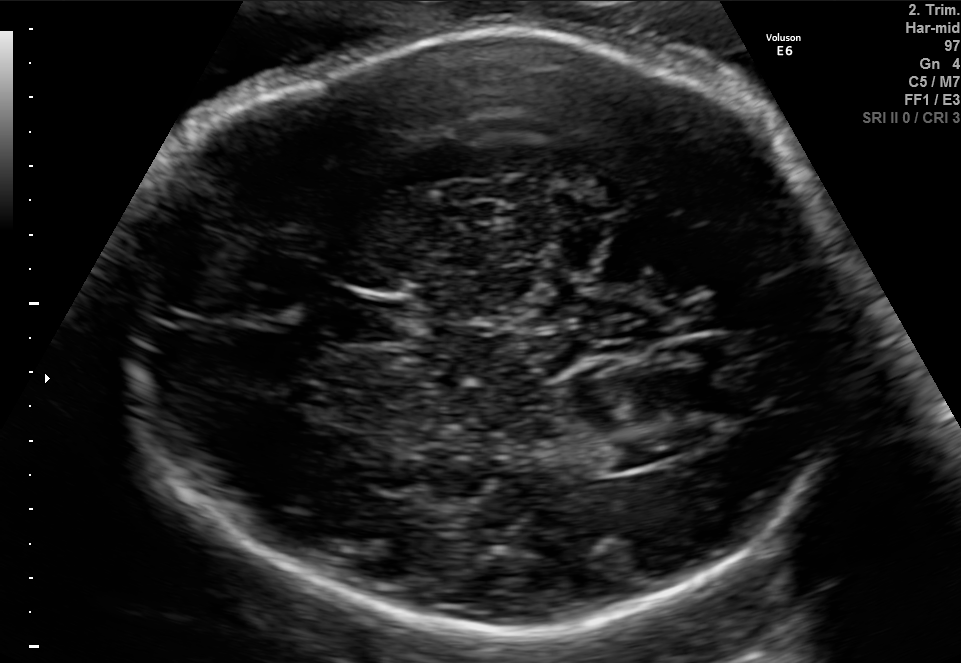
Fetal brain, trans-ventricular plane. Locate the cavum septum pellucidum.

CSP: [328,293,404,341]